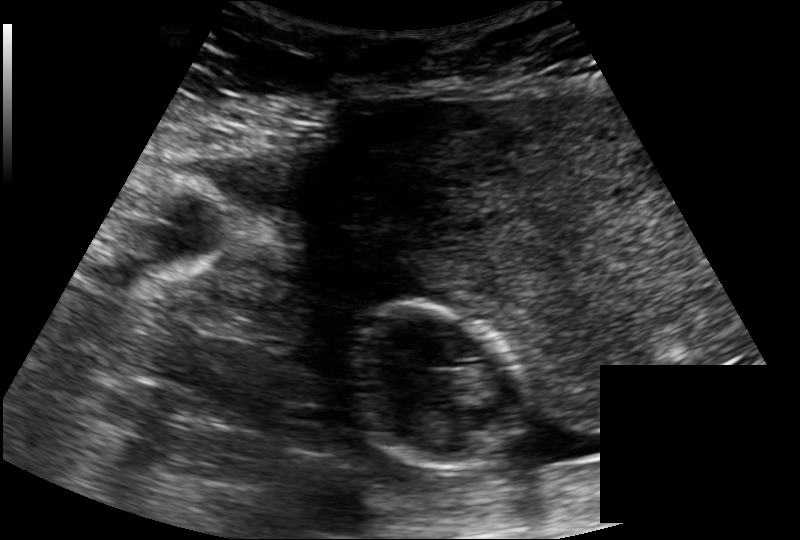
Fetal head ultrasound. Image width: 136.5 mm. Locate the fetal head.

Head: [345,302,516,470]